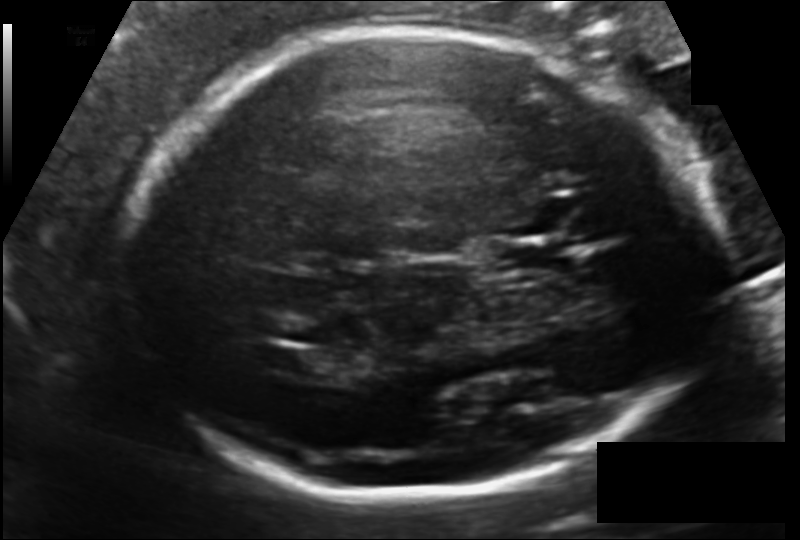
What is the fetal head circumference? Image width is 106.4 mm.

224.8 mm